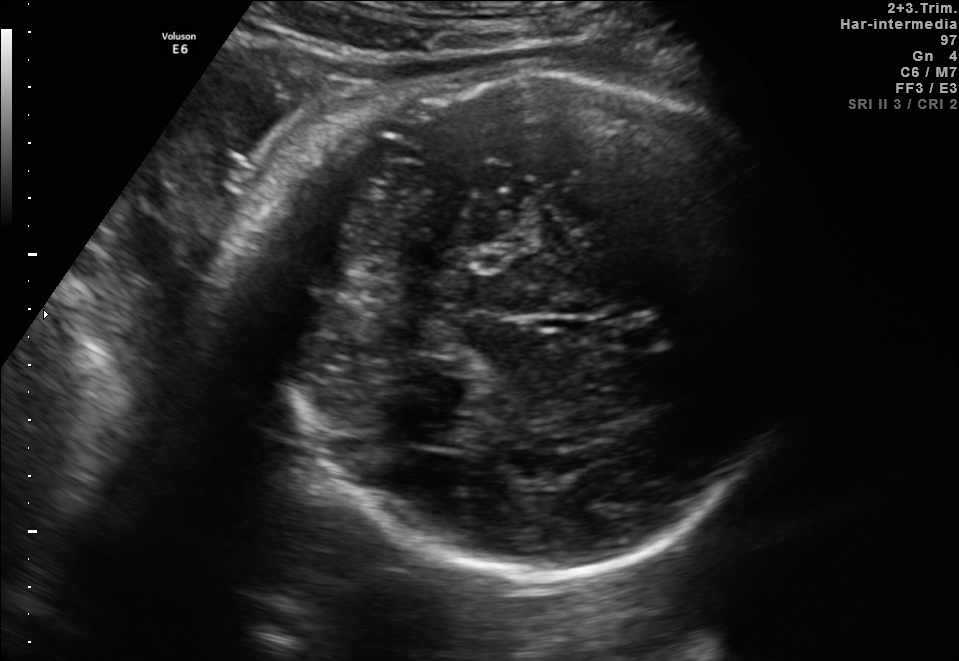
In this fetal brain, trans-cerebellum plane, give the bounding box of the fetal head.

[270,64,789,579]